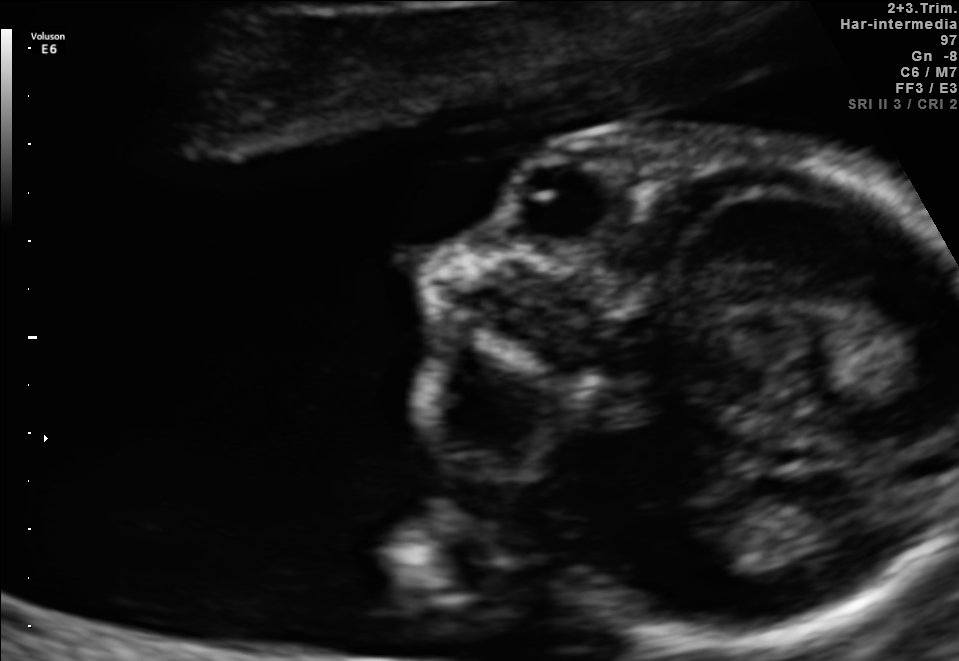
Which standard ultrasound plane is shown: fetal abdomen, fetal brain, fetal femur, fetal thorax, maternal cervix, or other? If it's fetal brain and one of the three standard brain planes (trans-thalamic, trans-cerebellum, trans-ventricular), name which.

Other